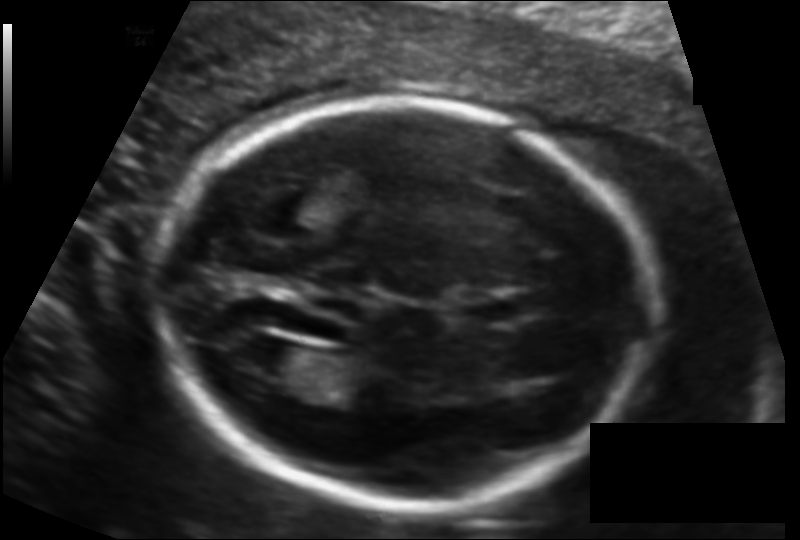
Fetal head ultrasound. Image width: 98.9 mm. Locate the lateral ventricle.

Lateral ventricle: [233,334,308,385]